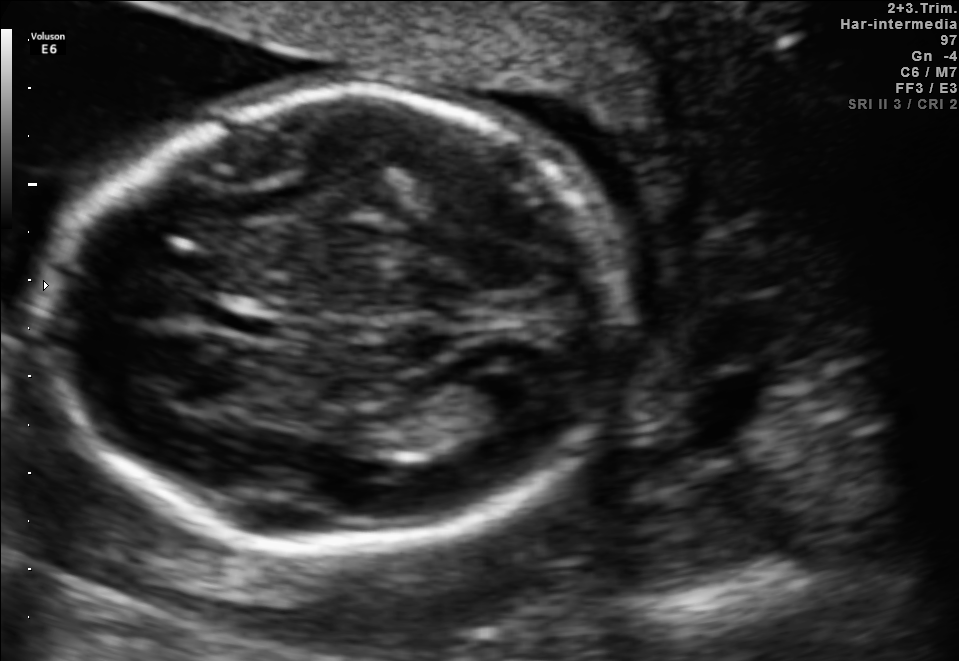
In this fetal brain, trans-ventricular plane, give the bounding box of the lateral ventricle.

[453,340,556,431]